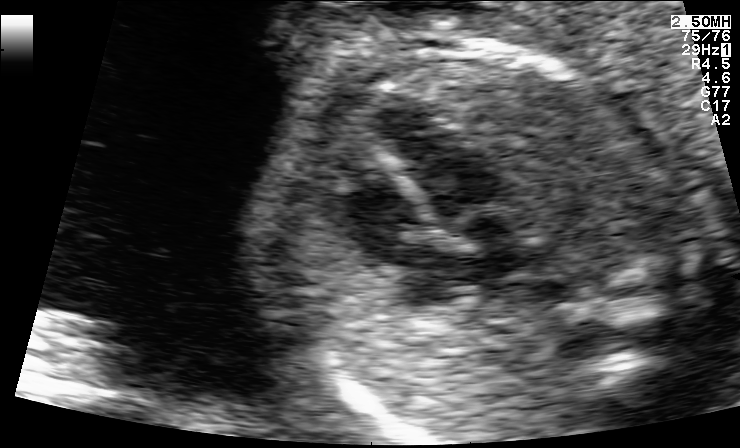
This is a 2D ultrasound frame. Does it show fetal abdomen, fetal brain, fetal femur, fetal thorax, maternal cervix, or other? If it's fetal brain and one of the three standard brain planes (trans-thalamic, trans-cerebellum, trans-ventricular), name which.

Fetal thorax